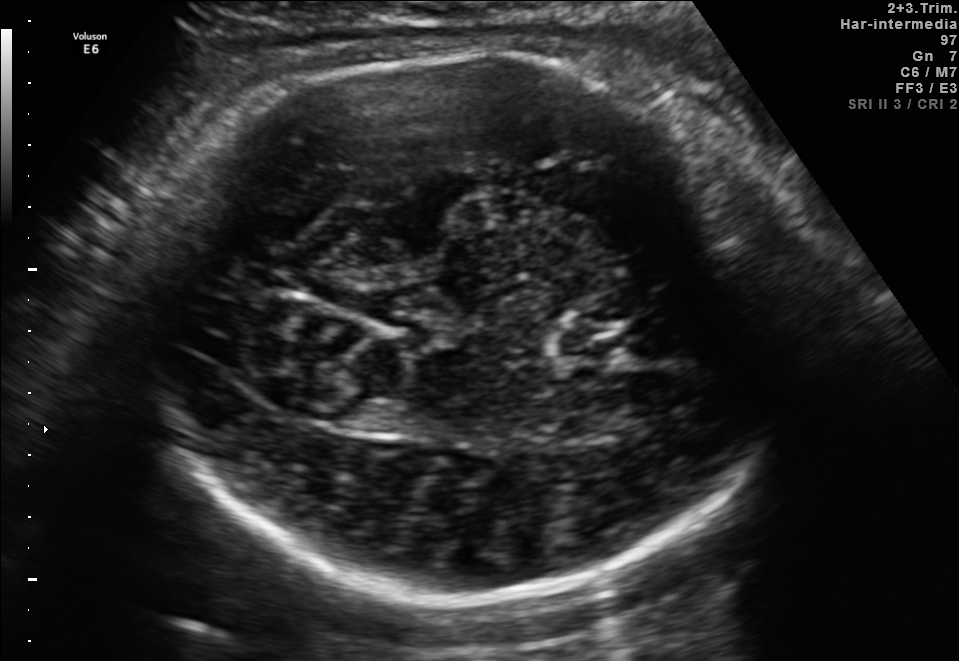
Fetal brain, trans-thalamic plane. Where is the fetal head?

Head bounding box: [140,51,797,594]